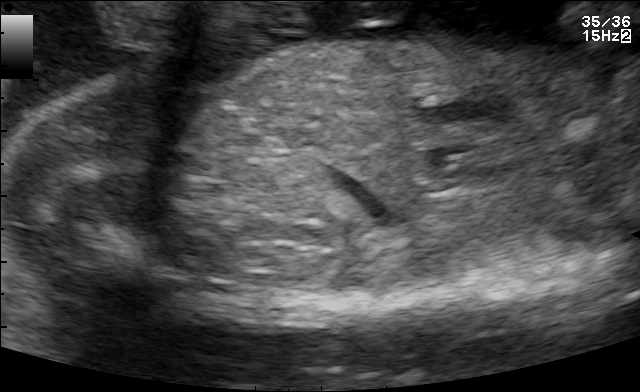
Classify this ultrasound image as one of these — fetal abdomen, fetal brain, fetal femur, fetal thorax, maternal cervix, or other. If it's fetal brain and one of the three standard brain planes (trans-thalamic, trans-cerebellum, trans-ventricular), name which.

Other